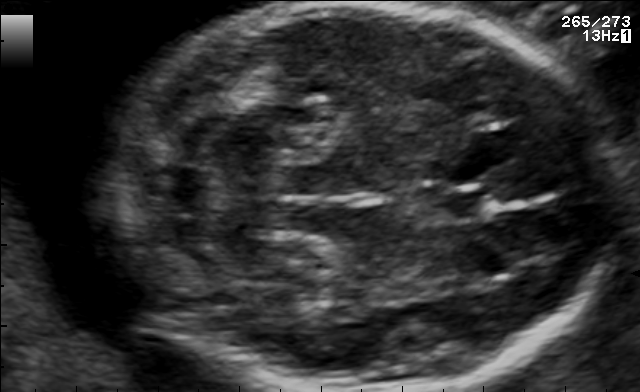
Fetal brain, trans-cerebellum plane. Where is the fetal head?

Head bounding box: [105,3,618,390]